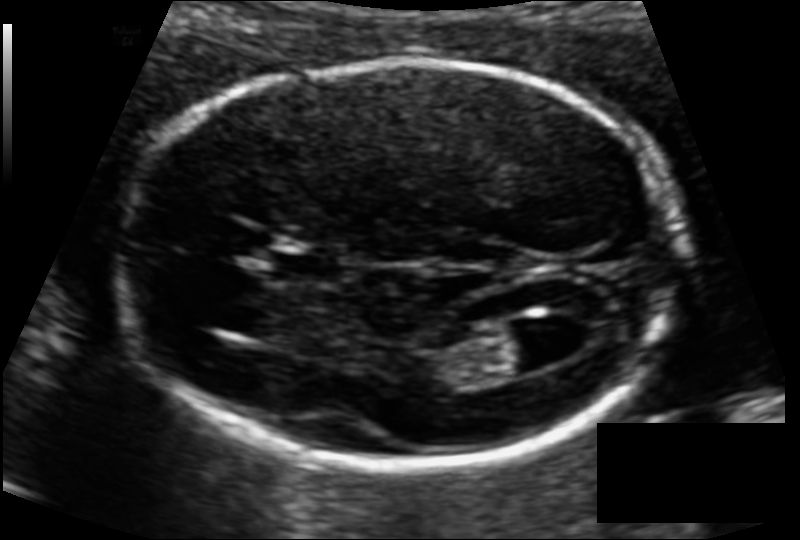
In this fetal head ultrasound, give the bounding box of the fetal head. Image width: 83.4 mm.

[121,60,686,462]